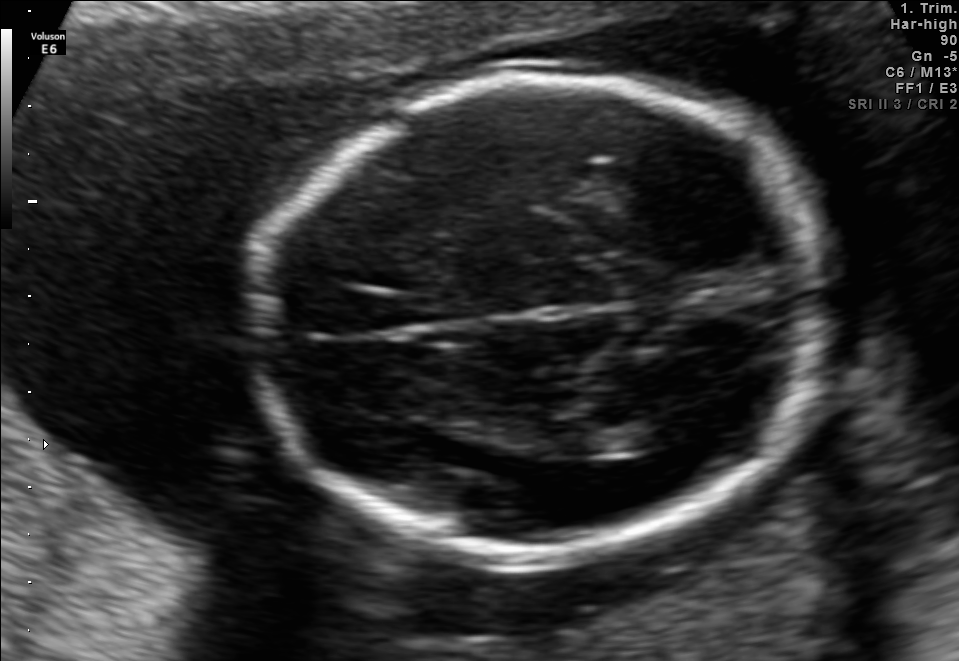
Fetal brain, trans-thalamic plane. Where is the lateral ventricle?

Lateral ventricle bounding box: [625,405,703,456]